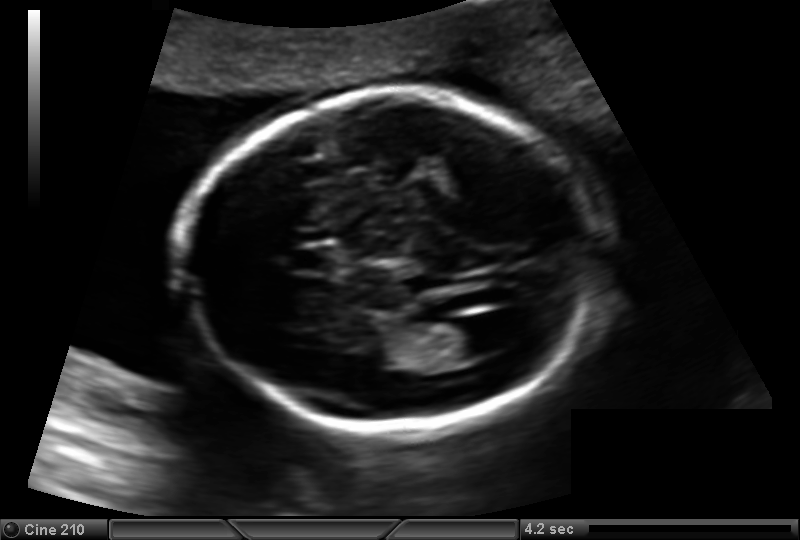
Fetal head ultrasound. Image width: 109.7 mm. Where is the fetal head?

Head bounding box: [186,90,599,431]